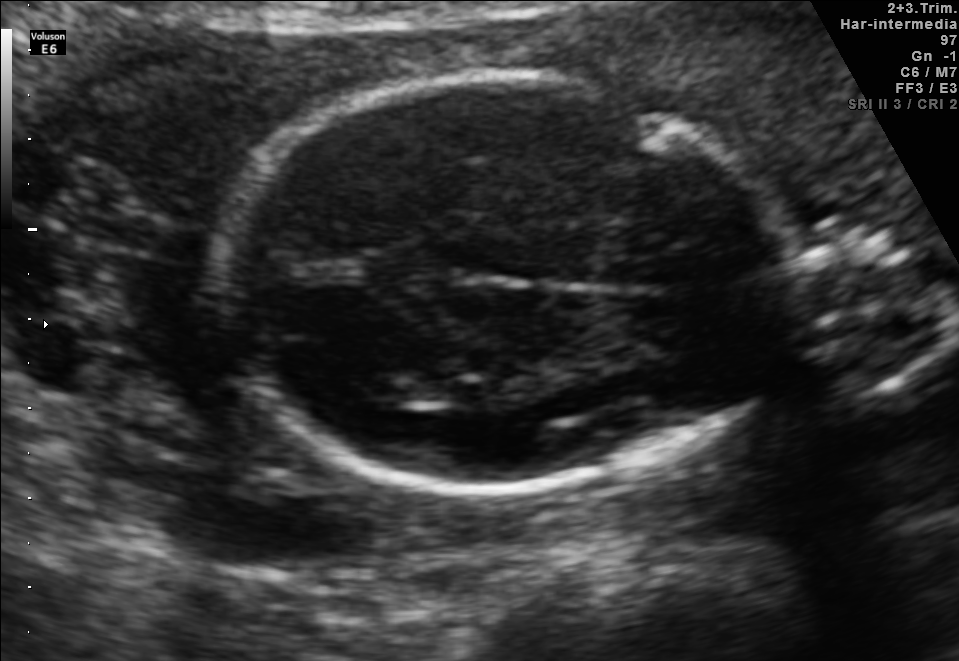
Fetal brain, trans-thalamic plane. Give [x1,y1,x2,y2] bounding boxes for each visible structure among: fetal head, CSP, LV.

Head: [217,74,788,491]
Lateral ventricle: [348,373,430,407]